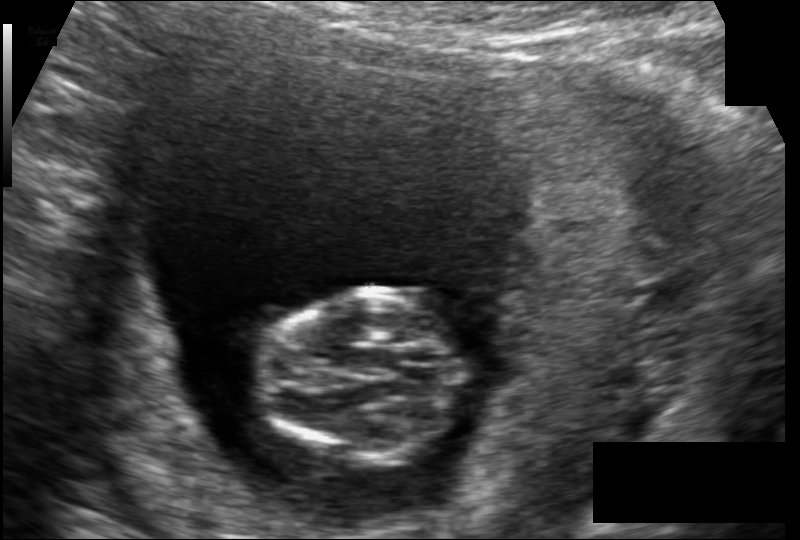
In this fetal head ultrasound, give the bounding box of the fetal head. Image width: 93.8 mm.

[261,289,464,465]